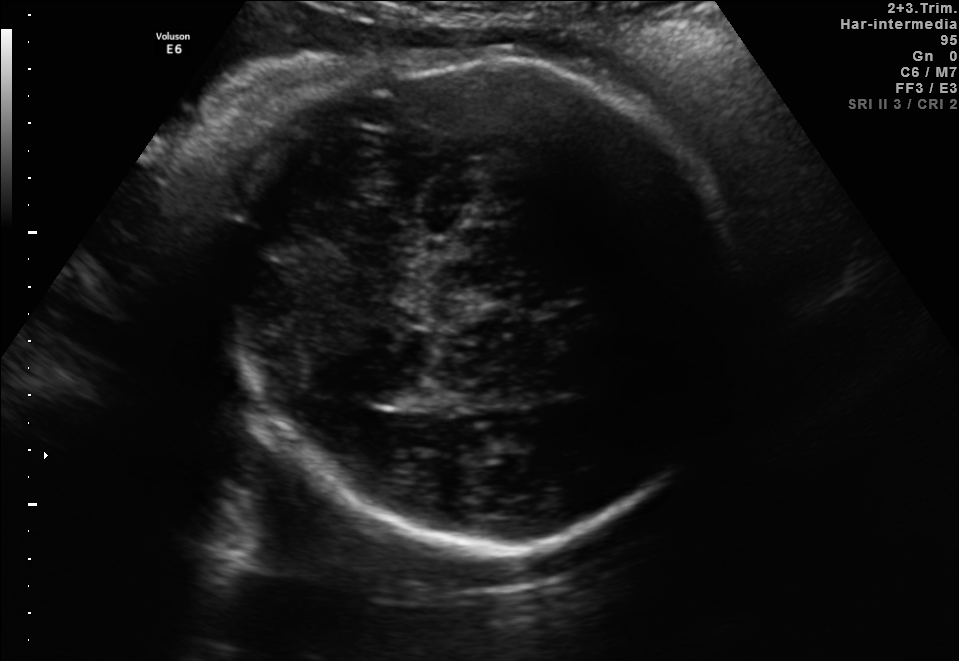
Identify the standard plane in this ultrasound image: fetal abdomen, fetal brain, fetal femur, fetal thorax, maternal cervix, or other. If it's fetal brain and one of the three standard brain planes (trans-thalamic, trans-cerebellum, trans-ventricular), name which.

Fetal brain (trans-thalamic plane)